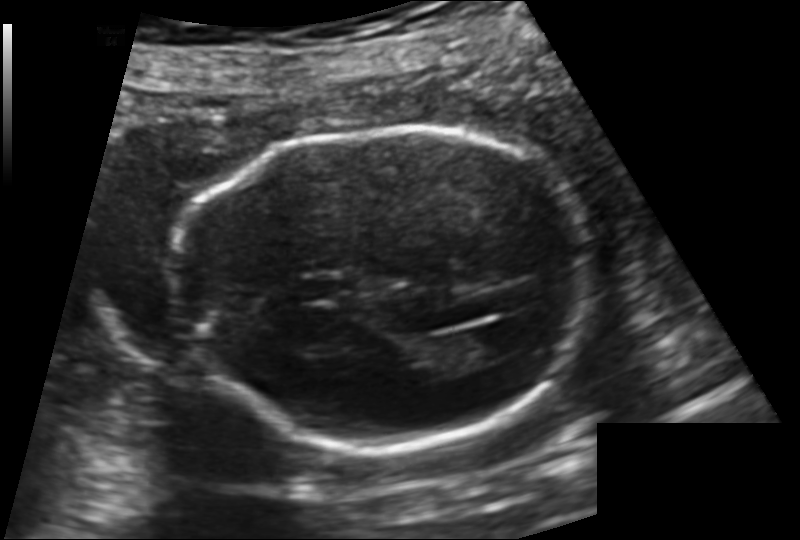
Fetal head ultrasound. Image width: 115.3 mm. Where is the lateral ventricle?

Lateral ventricle bounding box: [447,320,517,370]